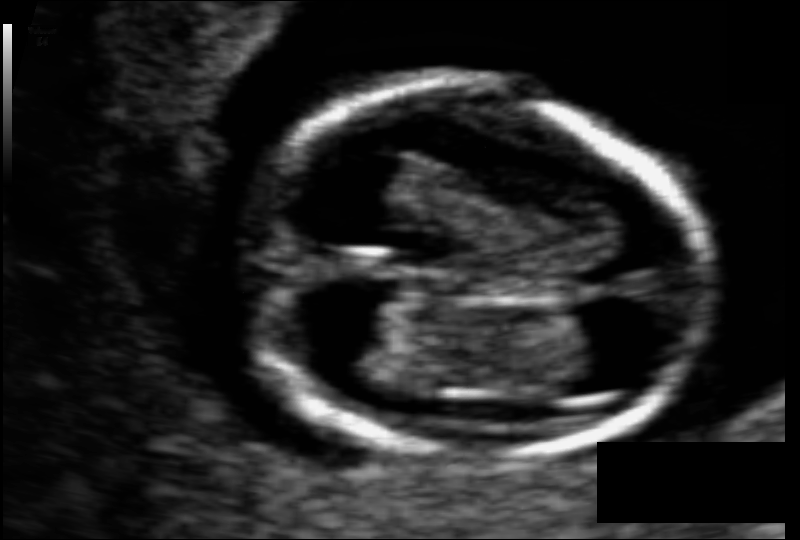
Fetal head ultrasound. Image width: 50.4 mm. Locate the fetal head.

Head: [244,83,706,459]